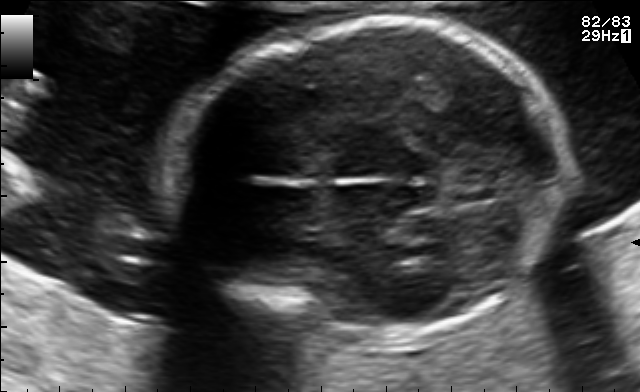
Fetal brain, trans-thalamic plane. Where is the fetal head?

Head bounding box: [174,20,567,346]